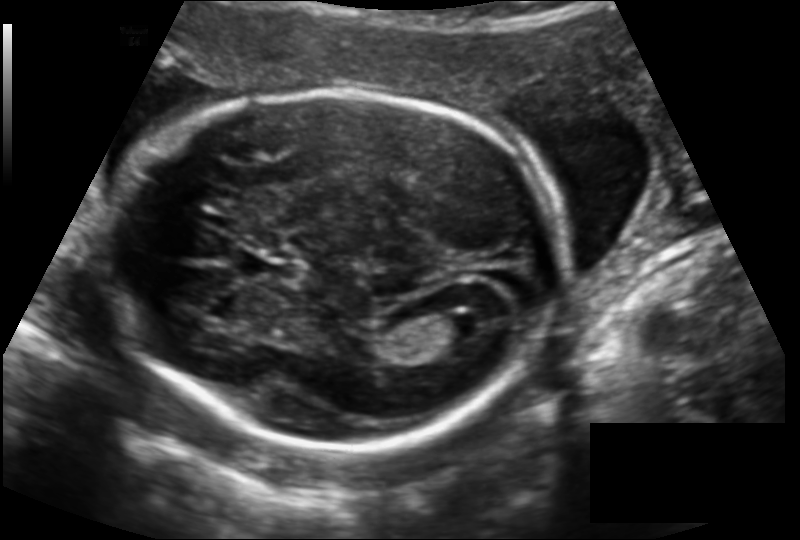
Fetal head ultrasound. Image width: 113.5 mm. Where is the fetal head?

Head bounding box: [133,93,555,445]